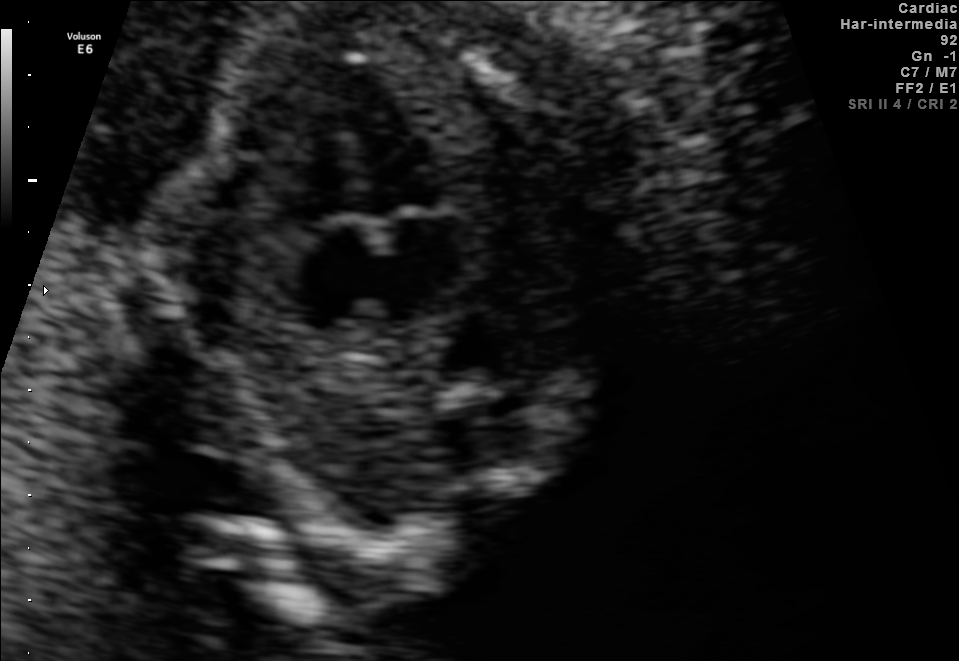
Identify the standard plane in this ultrasound image: fetal abdomen, fetal brain, fetal femur, fetal thorax, maternal cervix, or other. If it's fetal brain and one of the three standard brain planes (trans-thalamic, trans-cerebellum, trans-ventricular), name which.

Fetal thorax